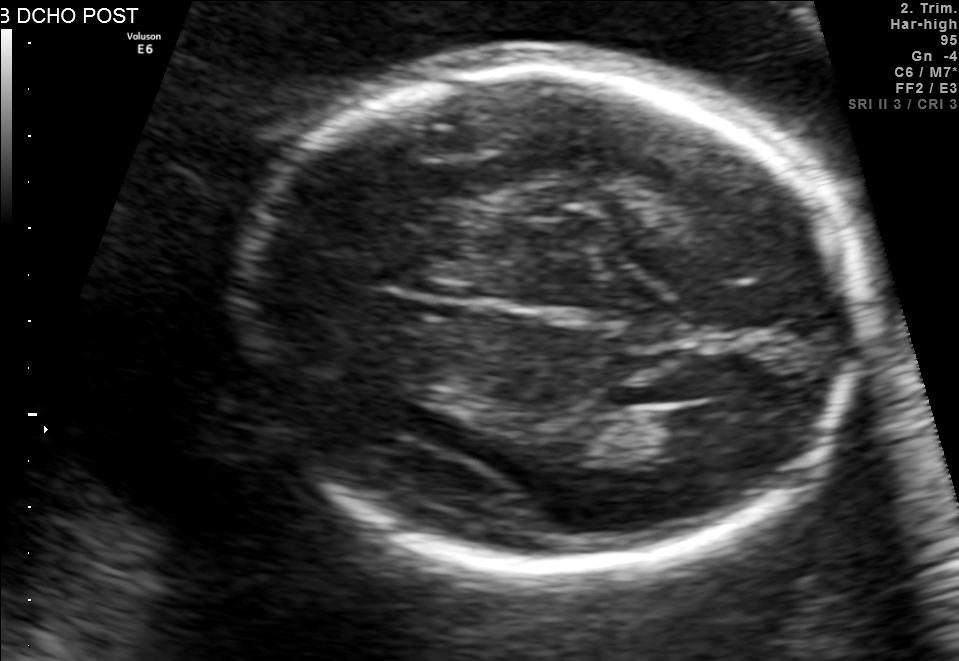
Classify this ultrasound image as one of these — fetal abdomen, fetal brain, fetal femur, fetal thorax, maternal cervix, or other. If it's fetal brain and one of the three standard brain planes (trans-thalamic, trans-cerebellum, trans-ventricular), name which.

Fetal brain (trans-thalamic plane)